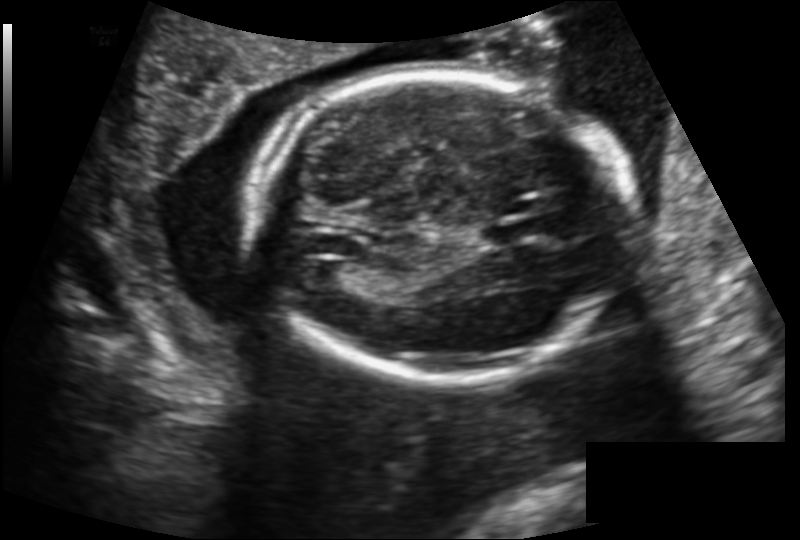
Fetal head ultrasound. Image width: 127.5 mm. Locate the fetal head.

Head: [250,70,631,380]